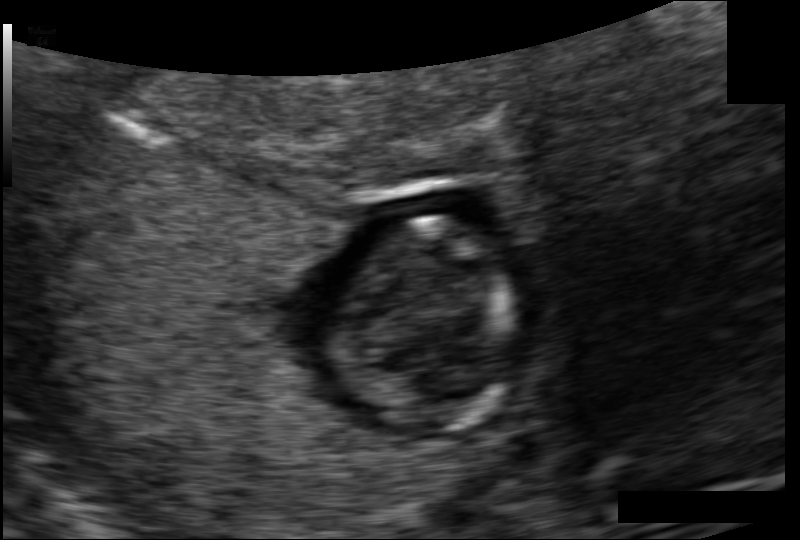
Fetal head ultrasound. Image width: 78.5 mm. Locate the fetal head.

Head: [342,219,513,429]